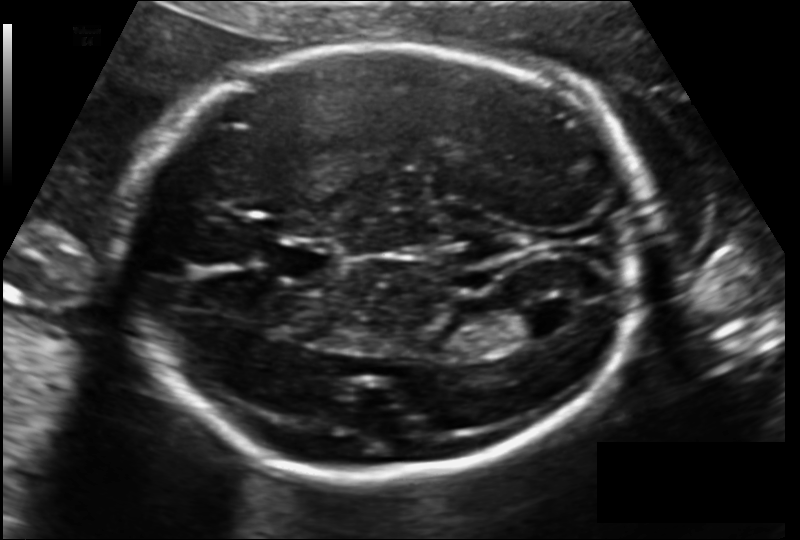
What is the fetal head circumference? Image width is 118.5 mm.

231.2 mm